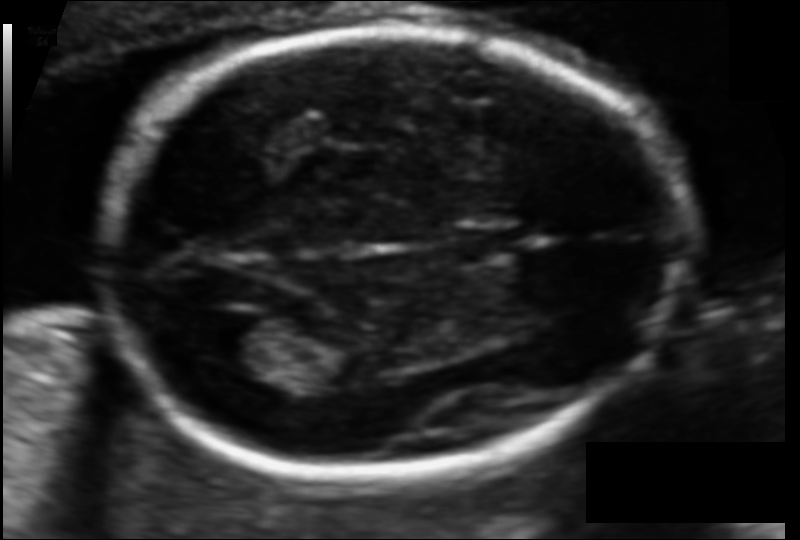
From this fetal ultrasound, estimate the head circumference (image width 77.8 mm).

Head circumference: 163.9 mm.